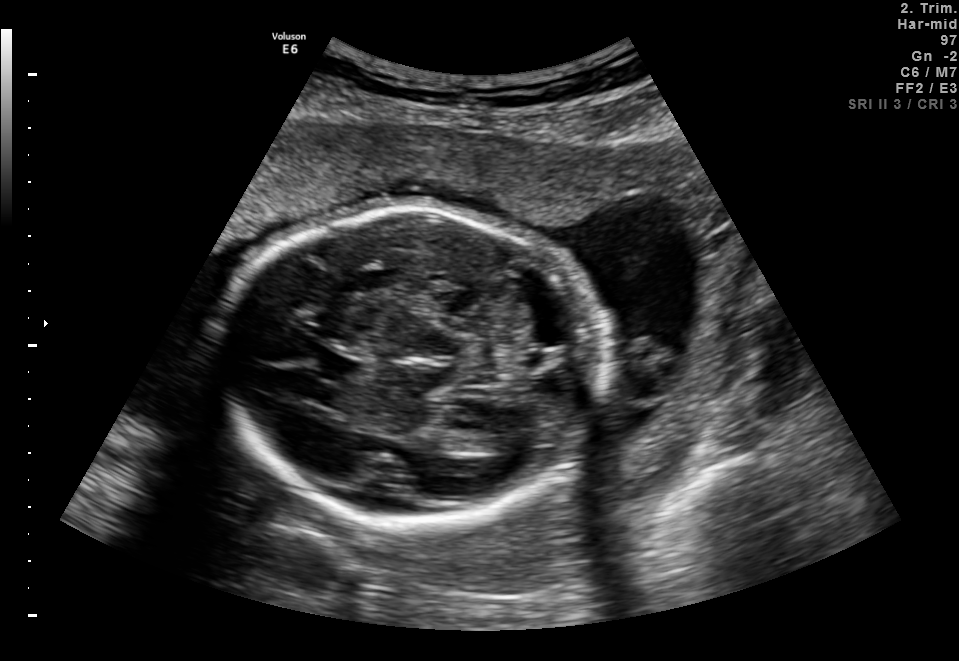
In this fetal brain, trans-thalamic plane, give the bounding box of the cavum septum pellucidum.

[309,347,364,387]